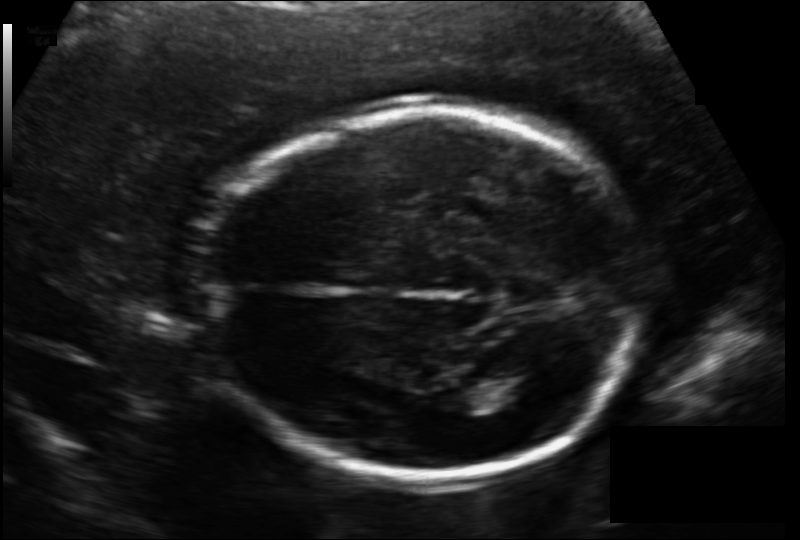
Fetal head ultrasound. Image width: 106.6 mm. Locate the fetal head and, if visible, the cavum septum pellucidum (CSP) and lateral ventricle (LV). Give bounding boxes as [x1,y1,x2,y2].

Head: [203,107,644,480]
Lateral ventricle: [469,360,541,410]